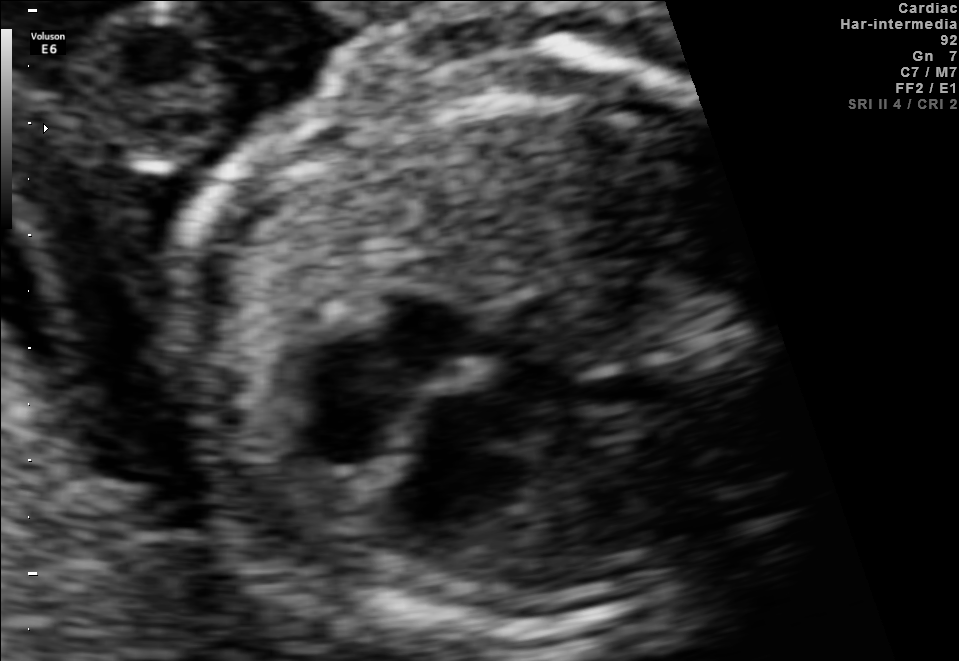
This is a 2D ultrasound frame. Does it show fetal abdomen, fetal brain, fetal femur, fetal thorax, maternal cervix, or other? If it's fetal brain and one of the three standard brain planes (trans-thalamic, trans-cerebellum, trans-ventricular), name which.

Fetal thorax